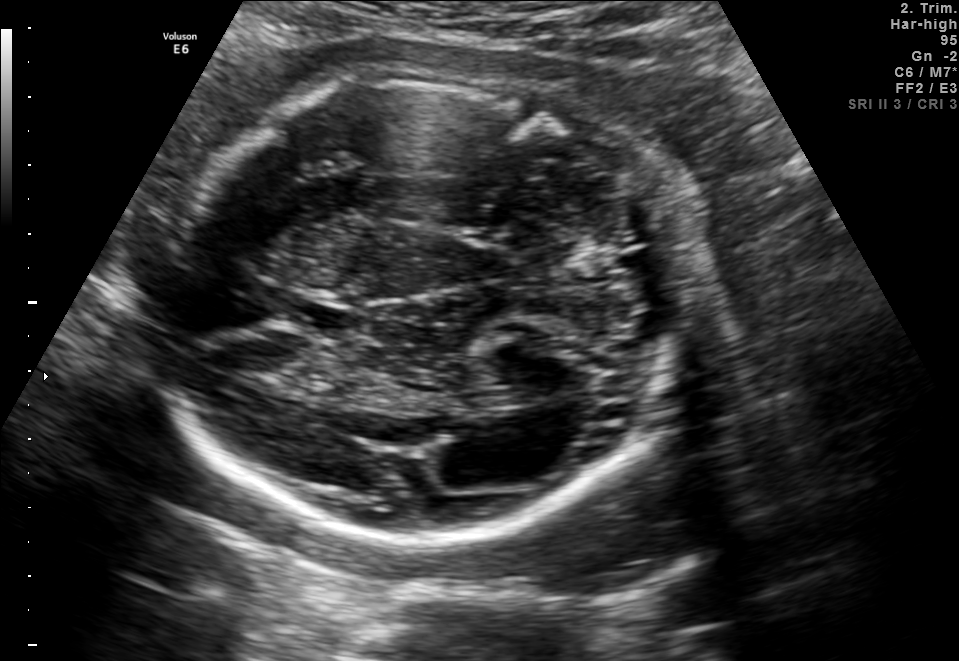
Fetal brain, trans-thalamic plane. Where is the fetal head?

Head bounding box: [156,73,679,538]